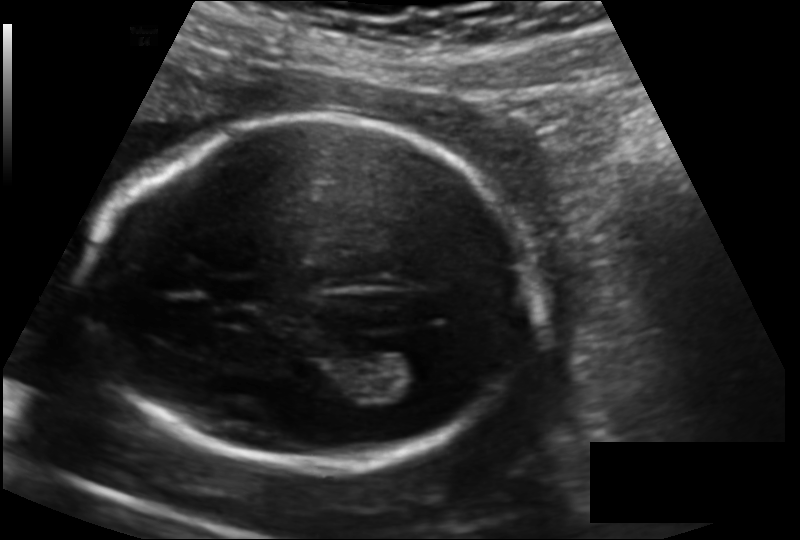
Measure the fetal head circumference shown in this ultrasound image. Image width: 111.4 mm.

Head circumference: 179.7 mm.